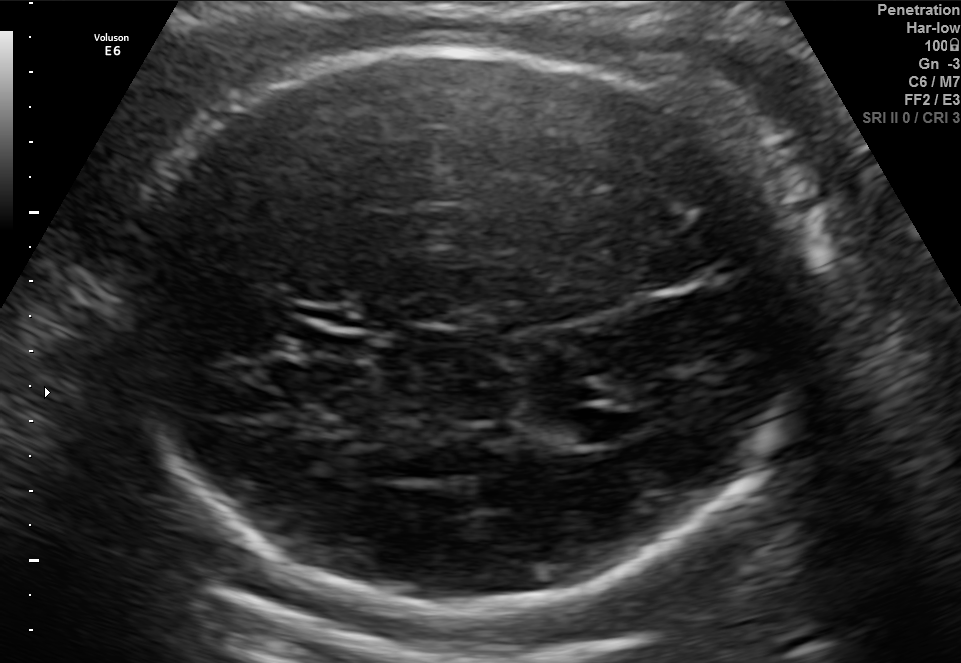
Fetal brain, trans-ventricular plane. Where is the fetal head?

Head bounding box: [101,38,832,615]